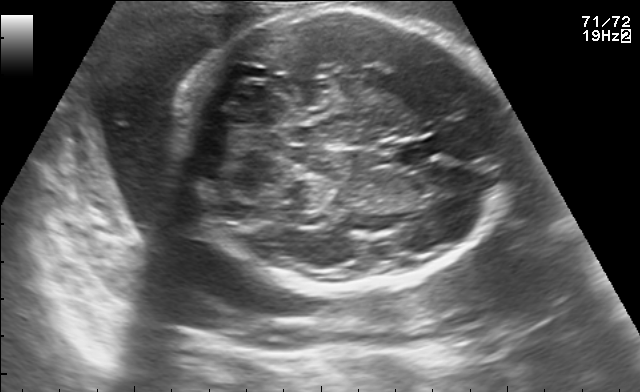
Fetal brain, trans-cerebellum plane. Where is the fetal head?

Head bounding box: [183,9,511,292]